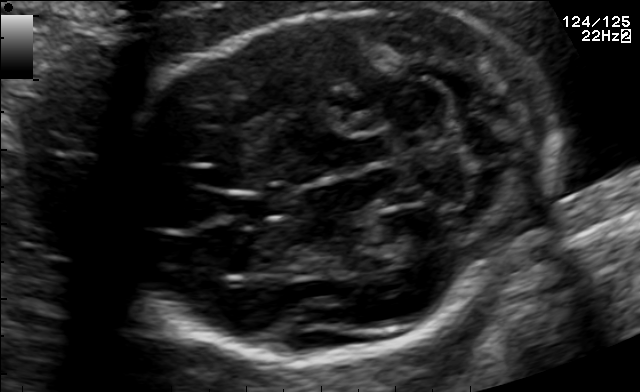
Fetal brain, trans-cerebellum plane. Where is the fetal head?

Head bounding box: [109,6,559,360]